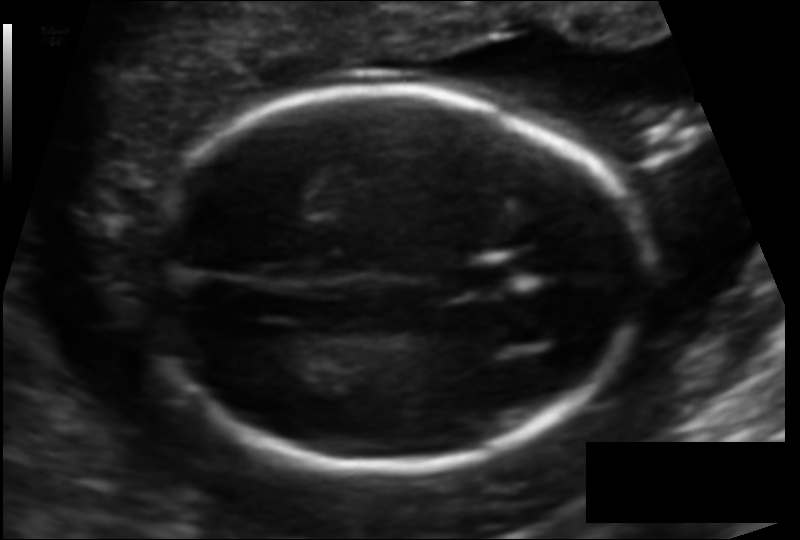
In this fetal head ultrasound, give the bounding box of the fetal head. Image width: 91.5 mm.

[152,88,645,470]